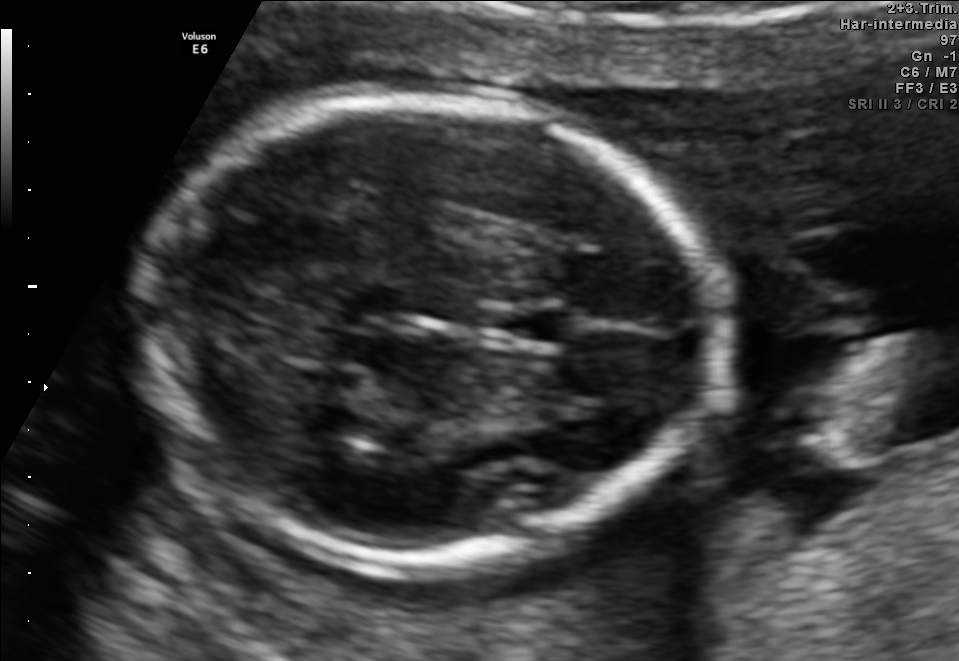
Fetal brain, trans-thalamic plane. Give [x1,y1,x2,y2] bounding boxes for each visible structure among: fetal head, CSP, LV.

Head: [139,98,724,567]
CSP: [496,308,573,344]